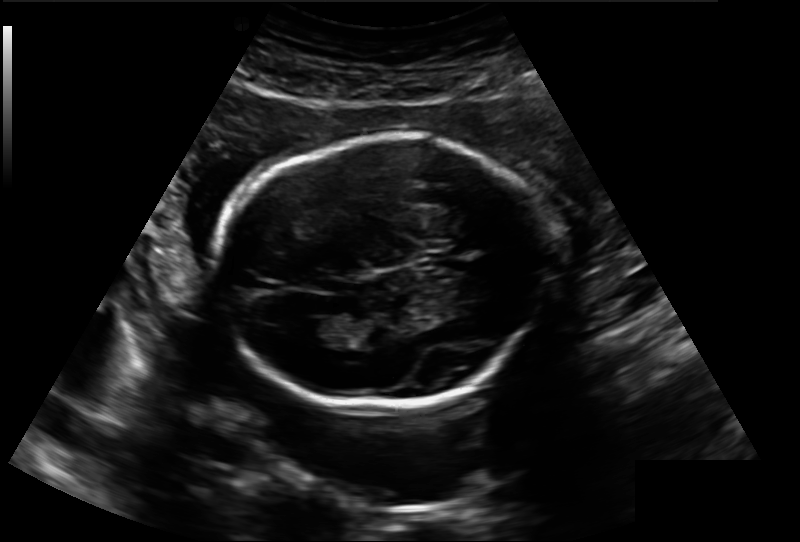
From this fetal ultrasound, estimate the head circumference (image width 150.3 mm).

Head circumference: 183.7 mm.